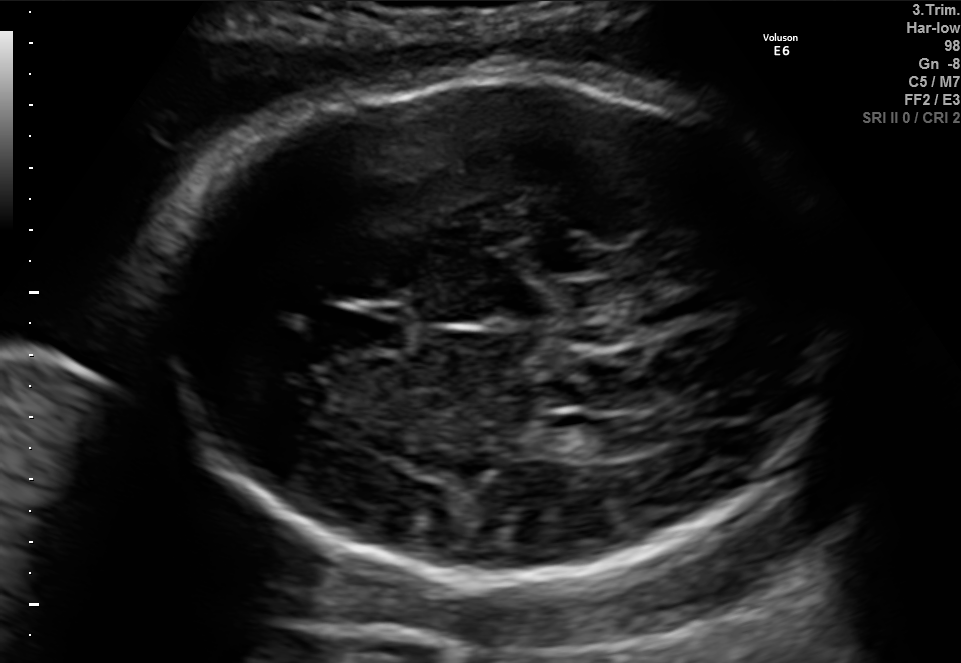
Fetal brain, trans-ventricular plane. Locate the fetal head and, if visible, the cavum septum pellucidum (CSP) and lateral ventricle (LV). Give bounding boxes as [x1,y1,x2,y2].

Head: [140,62,855,589]
CSP: [322,302,416,357]
Lateral ventricle: [588,407,677,460]